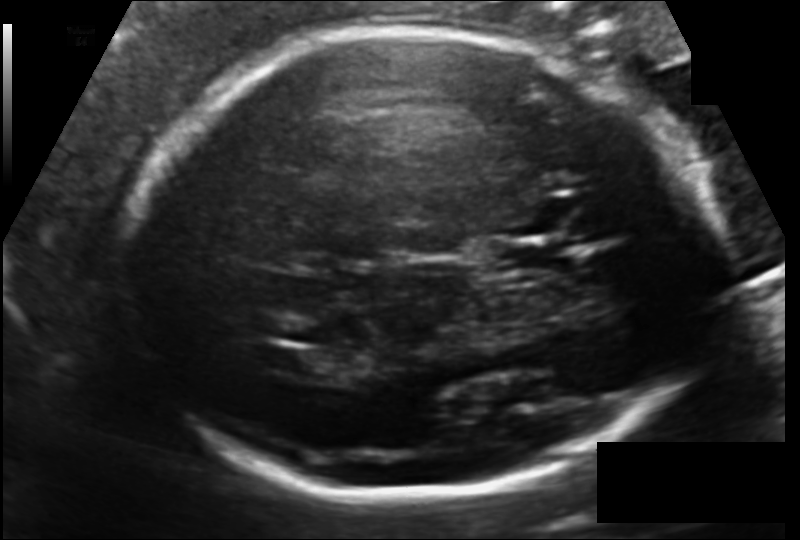
In this fetal head ultrasound, give bounding boxes for the head outline, cavum septum pellucidum (CSP), and lateral ventricle (LV), where visible. Image width: 106.4 mm.

Head: [115,31,718,494]
CSP: [485,234,572,276]
Lateral ventricle: [264,346,327,379]